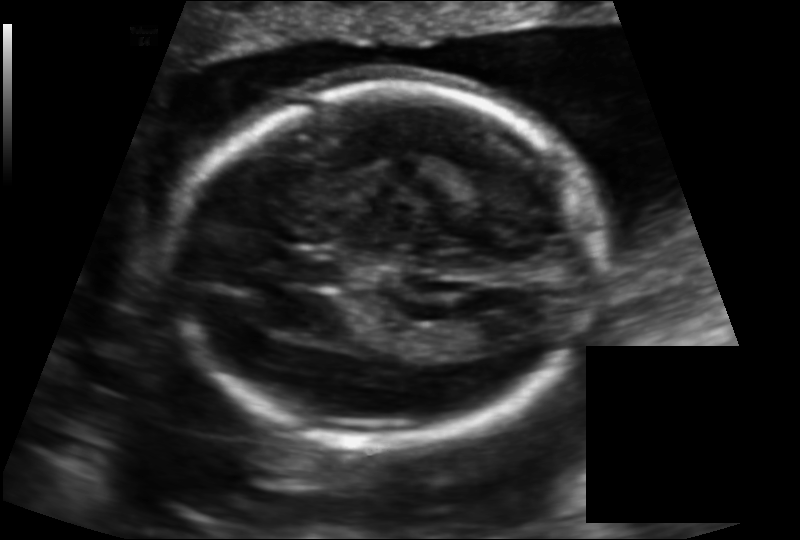
In this fetal head ultrasound, give the bounding box of the cavum septum pellucidum. Image width: 106.6 mm.

[286,253,339,284]